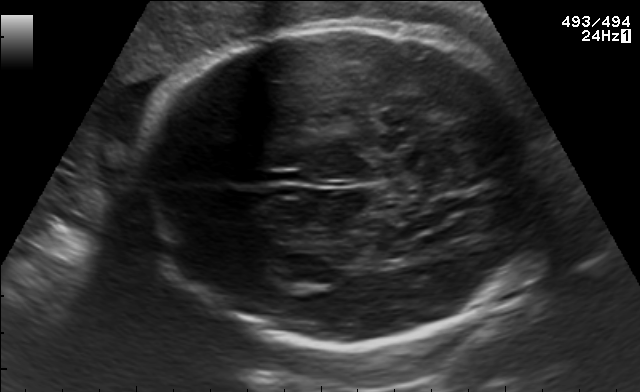
Fetal brain, trans-thalamic plane. Where is the lateral ventricle?

Lateral ventricle bounding box: [277,255,331,283]